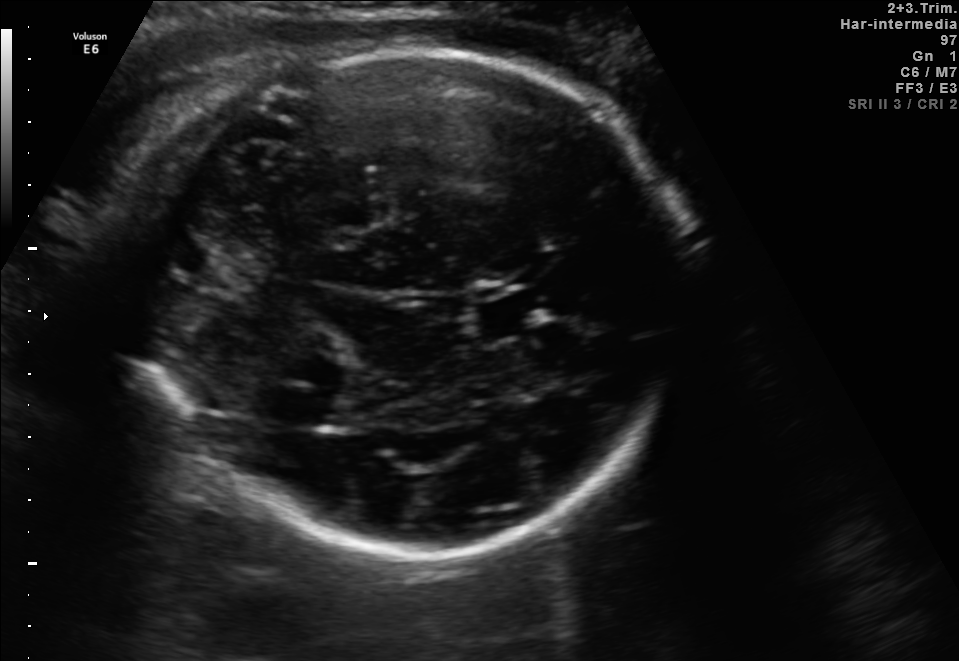
In this fetal brain, trans-thalamic plane, give the bounding box of the cavum septum pellucidum.

[474,289,546,342]